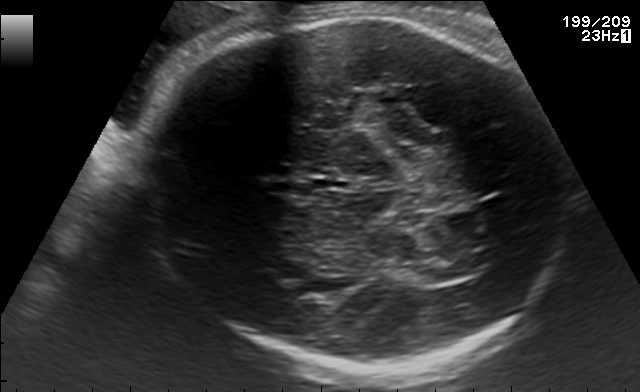
Fetal brain, trans-thalamic plane. Locate the lateral ventricle.

Lateral ventricle: [416,257,473,288]